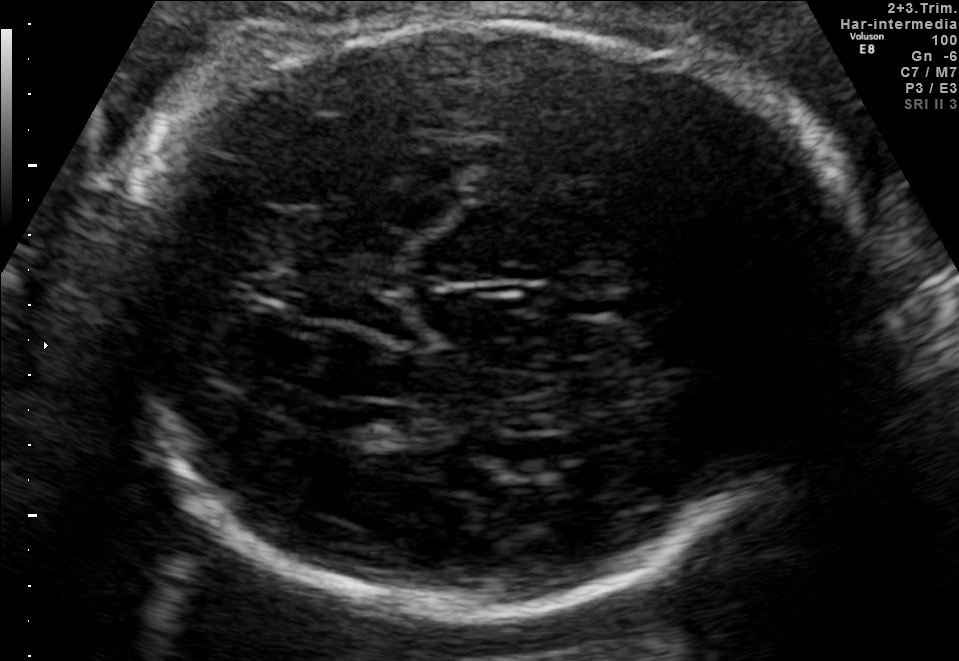
Fetal brain, trans-thalamic plane. Locate the cavum septum pellucidum.

CSP: [560,293,626,319]